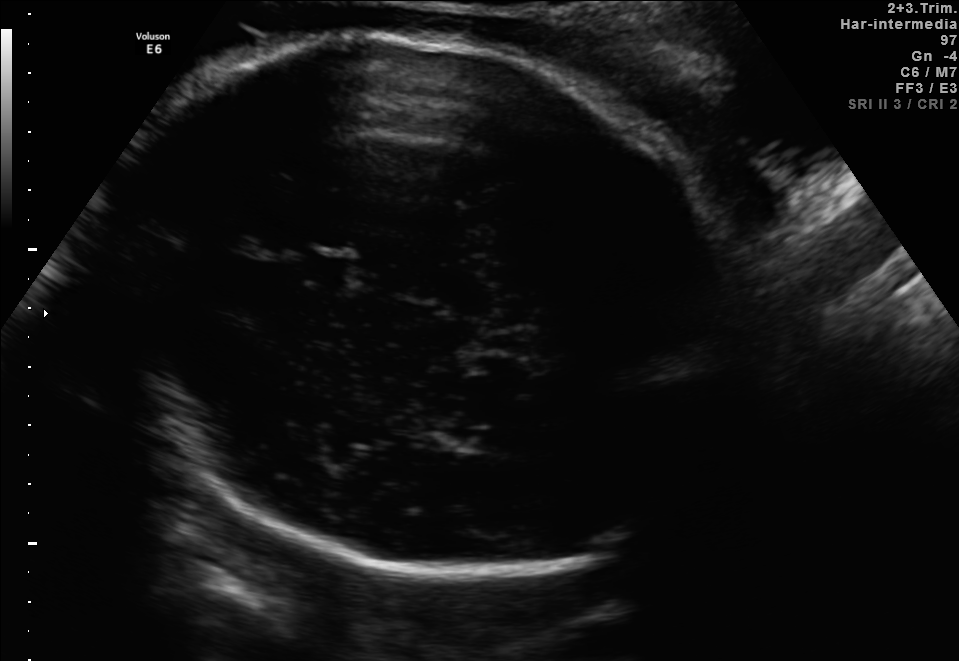
In this fetal brain, trans-thalamic plane, give the bounding box of the fetal head.

[98,27,751,578]